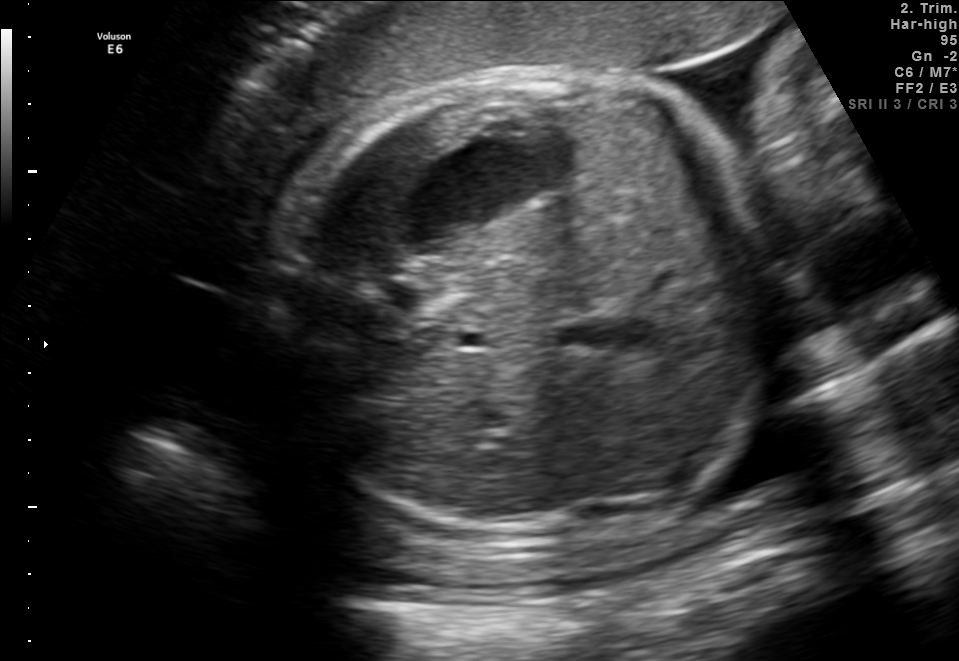
Classify this ultrasound image as one of these — fetal abdomen, fetal brain, fetal femur, fetal thorax, maternal cervix, or other. If it's fetal brain and one of the three standard brain planes (trans-thalamic, trans-cerebellum, trans-ventricular), name which.

Fetal abdomen